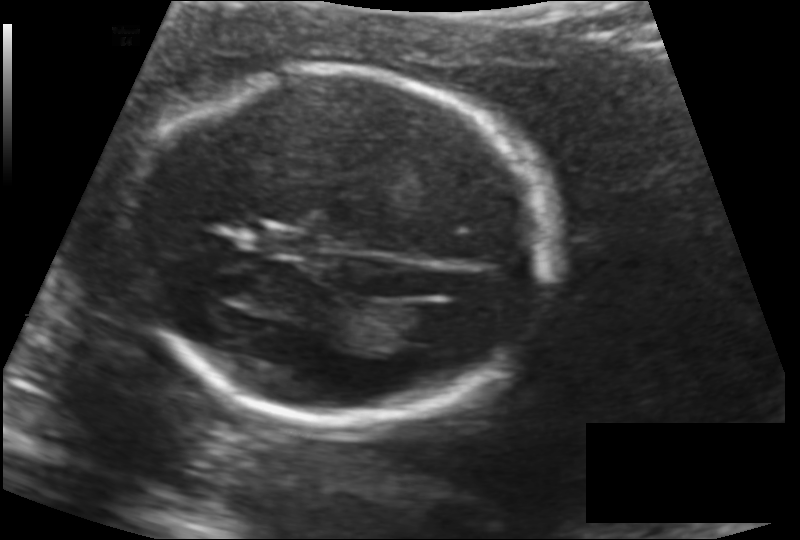
What is the fetal head circumference? Image width is 105.6 mm.

164.4 mm